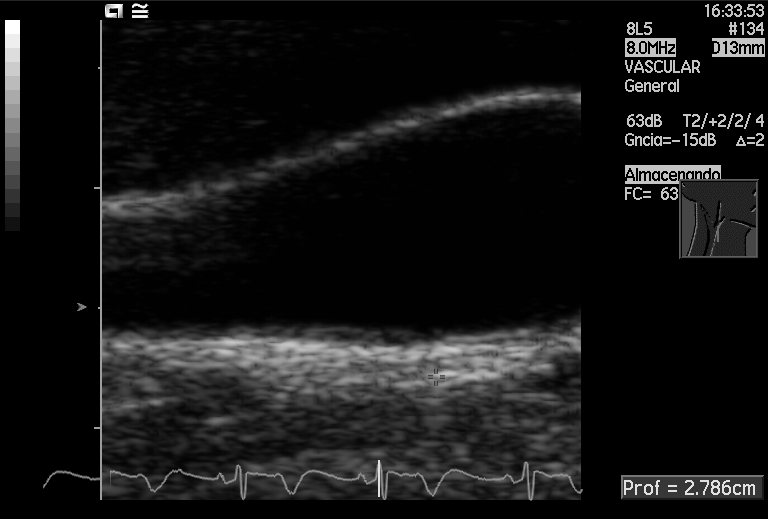
Identify the standard plane in this ultrasound image: fetal abdomen, fetal brain, fetal femur, fetal thorax, maternal cervix, or other. If it's fetal brain and one of the three standard brain planes (trans-thalamic, trans-cerebellum, trans-ventricular), name which.

Other